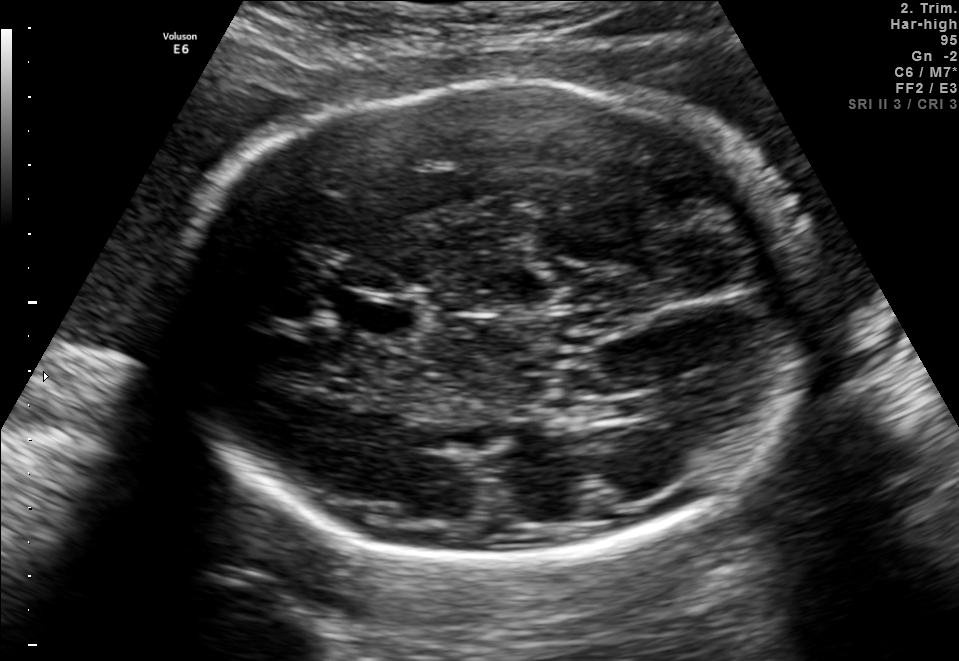
In this fetal brain, trans-thalamic plane, give the bounding box of the cavum septum pellucidum.

[345,295,417,338]